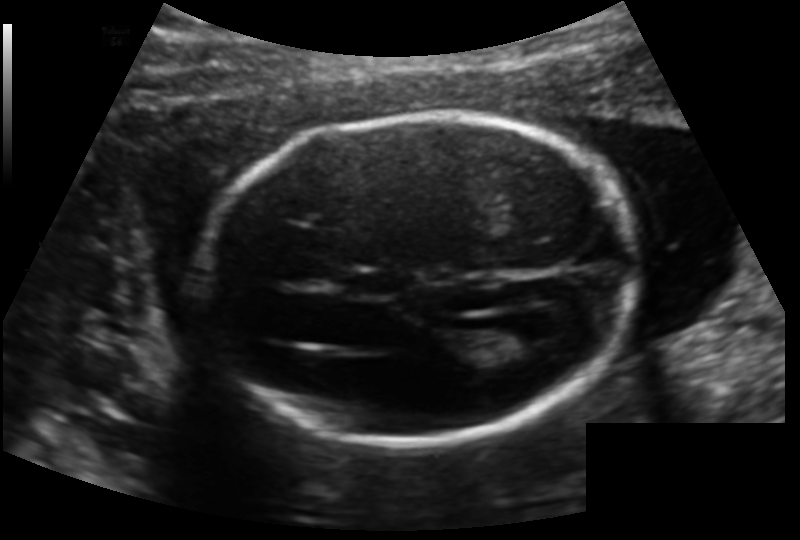
What is the fetal head circumference? Image width is 112.1 mm.

173.1 mm